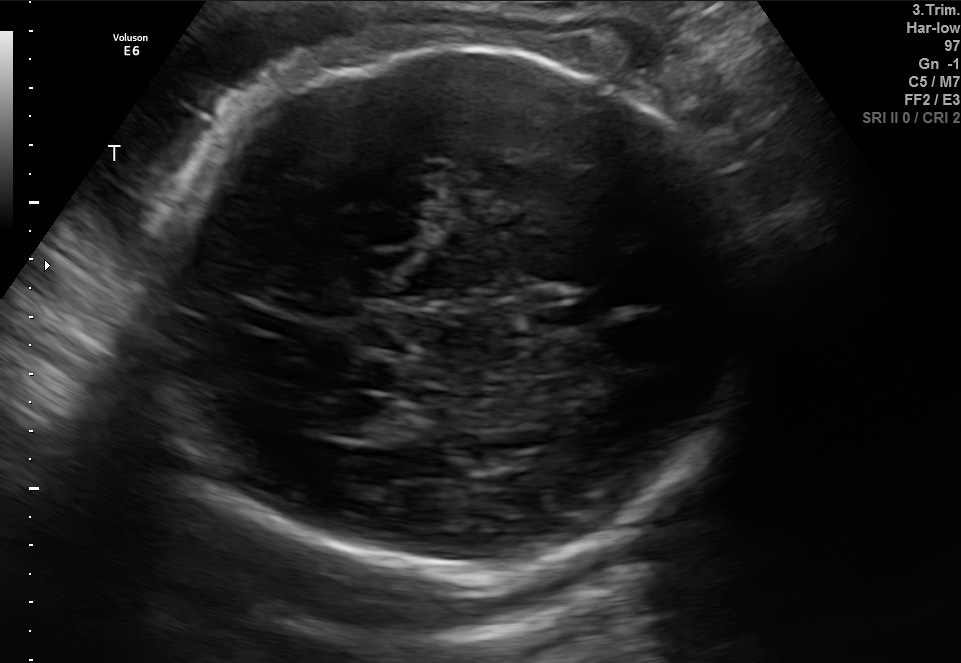
In this fetal brain, trans-thalamic plane, give bounding boxes for the head outline, cavum septum pellucidum (CSP), and lateral ventricle (LV), where visible.

Head: [168,43,751,594]